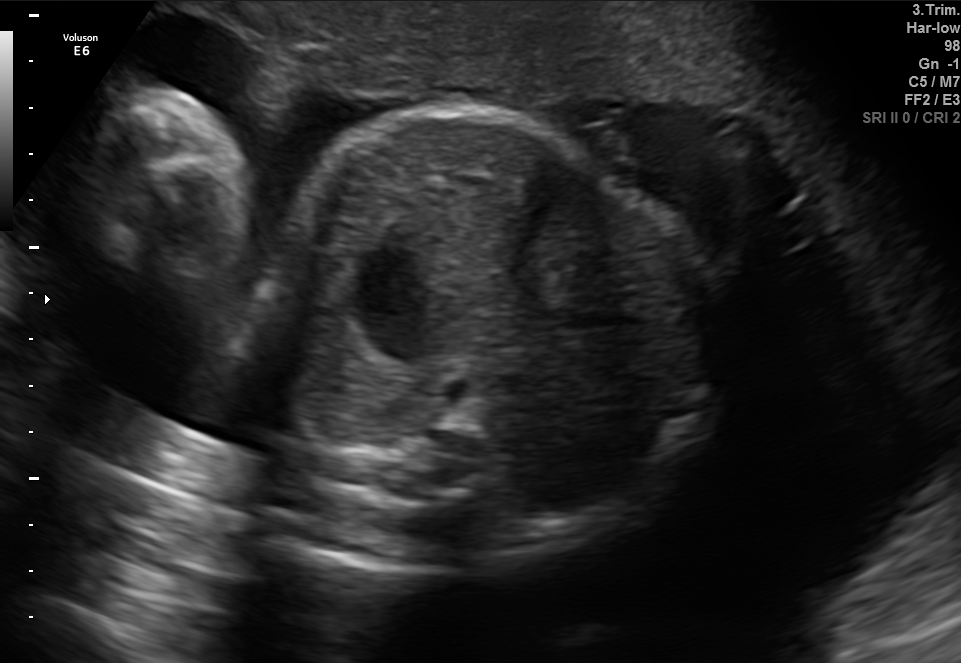
Identify the standard plane in this ultrasound image: fetal abdomen, fetal brain, fetal femur, fetal thorax, maternal cervix, or other. If it's fetal brain and one of the three standard brain planes (trans-thalamic, trans-cerebellum, trans-ventricular), name which.

Fetal abdomen